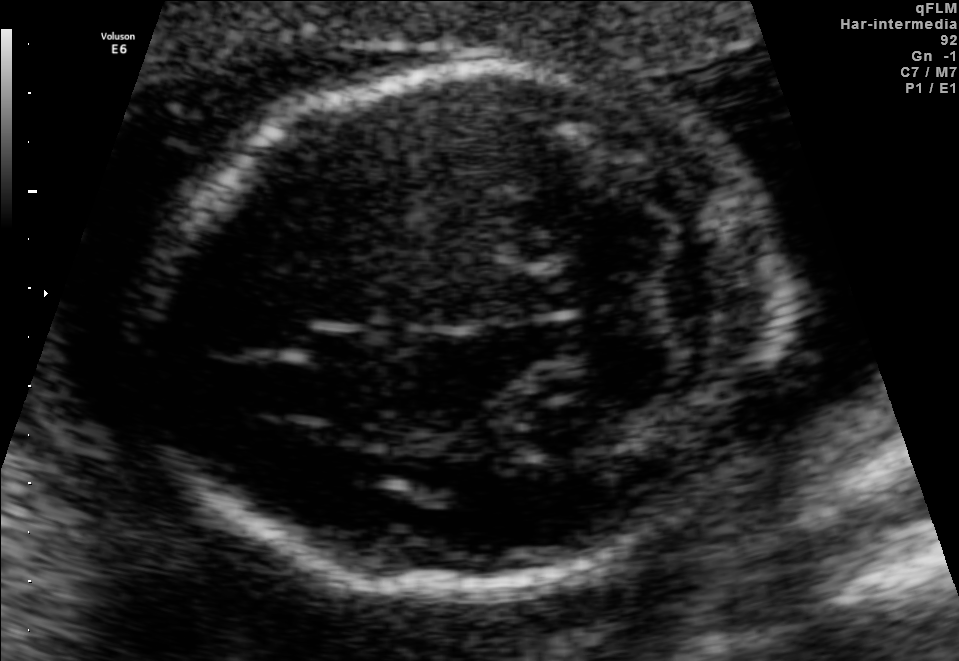
Fetal brain, trans-cerebellum plane. Locate the fetal head and, if visible, the cavum septum pellucidum (CSP) and lateral ventricle (LV). Give bounding boxes as [x1,y1,x2,y2].

Head: [140,66,781,585]